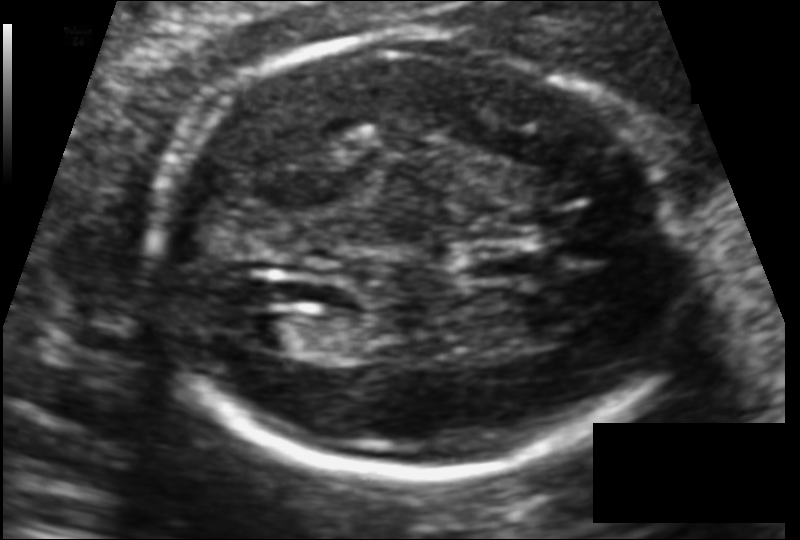
Fetal head ultrasound. Image width: 88.1 mm. Where is the lateral ventricle?

Lateral ventricle bounding box: [238,311,306,351]